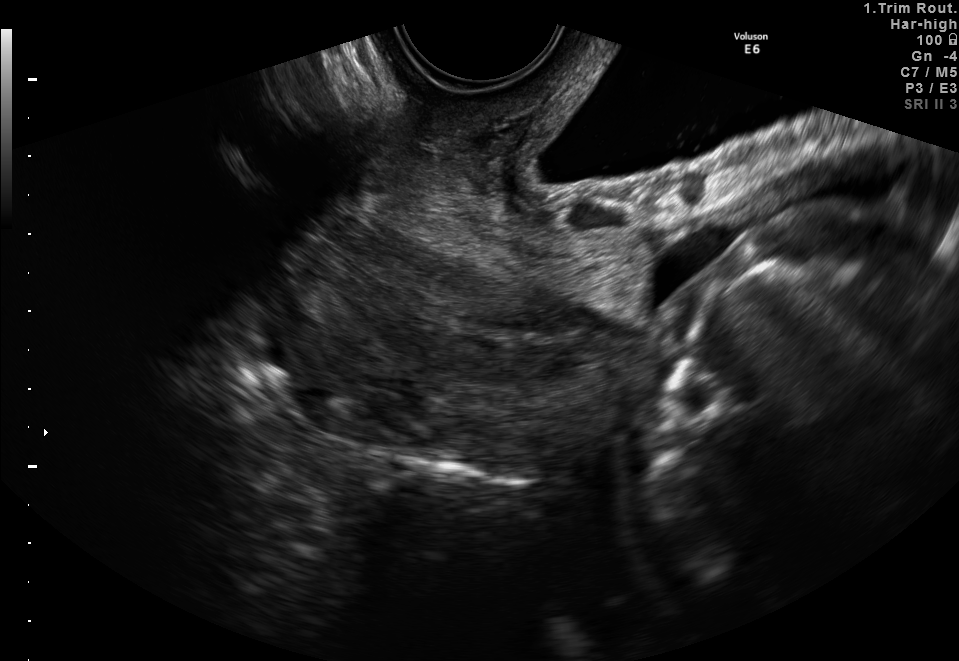
Identify the standard plane in this ultrasound image: fetal abdomen, fetal brain, fetal femur, fetal thorax, maternal cervix, or other. If it's fetal brain and one of the three standard brain planes (trans-thalamic, trans-cerebellum, trans-ventricular), name which.

Maternal cervix